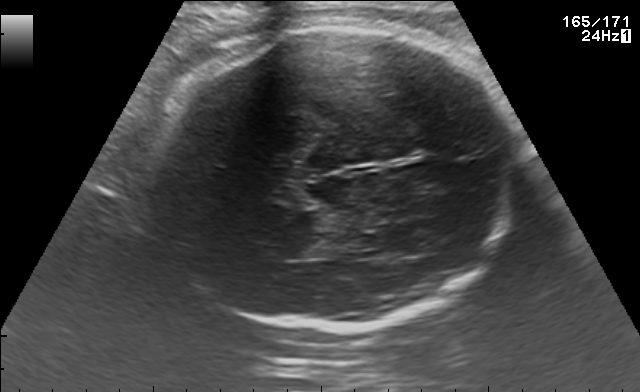
Fetal brain, trans-thalamic plane. Give [x1,y1,x2,y2] bounding boxes for each visible structure among: fetal head, CSP, LV.

Head: [142,21,515,332]